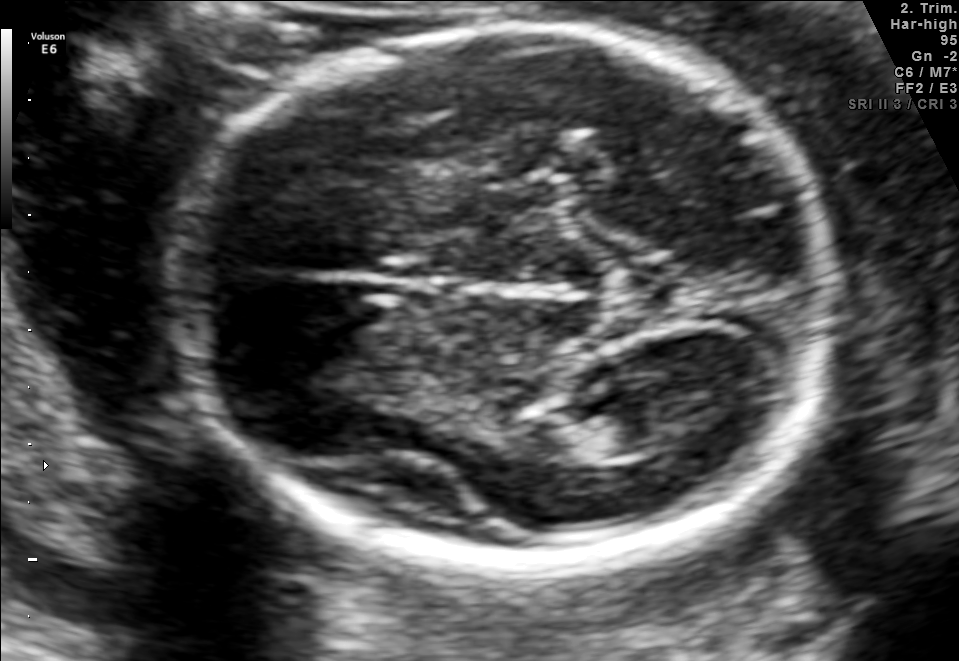
In this fetal brain, trans-thalamic plane, give bounding boxes for the head outline, cavum septum pellucidum (CSP), and lateral ventricle (LV), where visible.

Head: [169,28,834,563]
Lateral ventricle: [552,382,672,470]